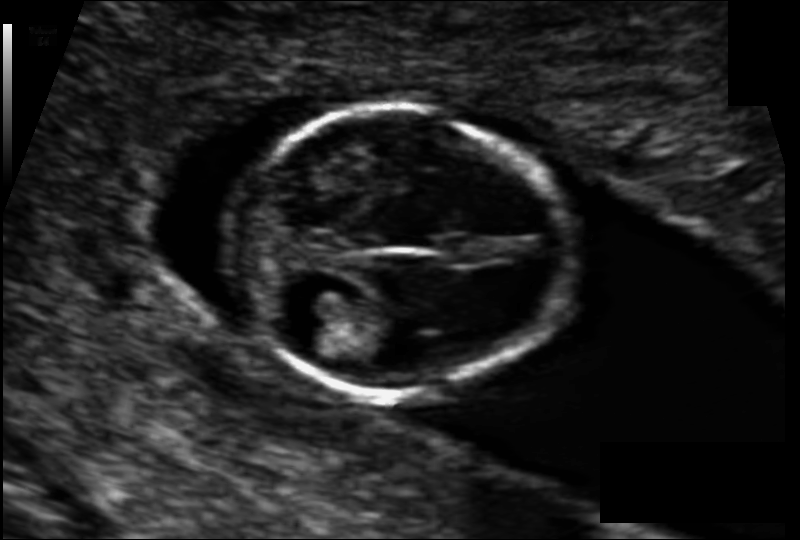
In this fetal head ultrasound, give bounding boxes for the head outline, cavum septum pellucidum (CSP), and lateral ventricle (LV), where visible. Image width: 63.0 mm.

Head: [229,109,566,399]